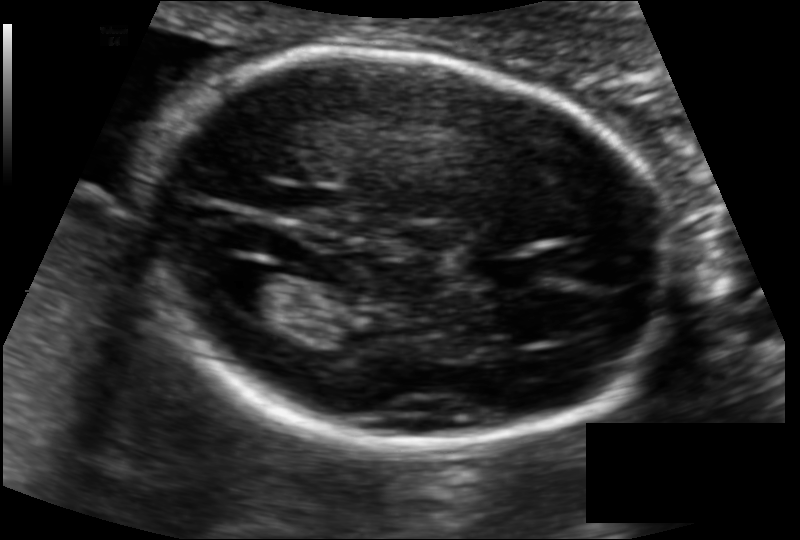
In this fetal head ultrasound, give the bounding box of the lateral ventricle. Image width: 88.0 mm.

[219,263,301,326]